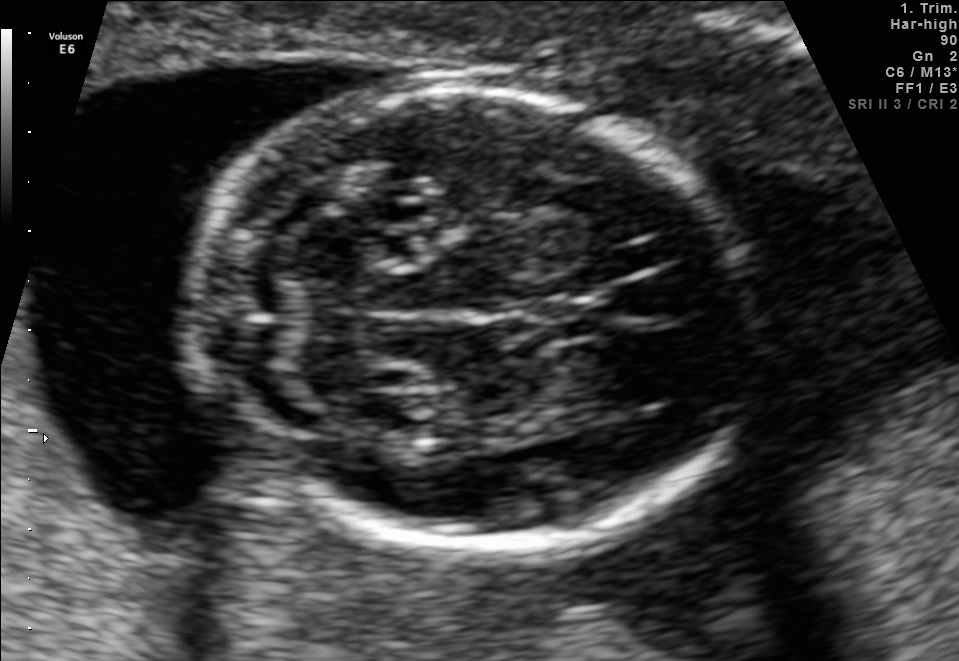
This is a 2D ultrasound frame. Does it show fetal abdomen, fetal brain, fetal femur, fetal thorax, maternal cervix, or other? If it's fetal brain and one of the three standard brain planes (trans-thalamic, trans-cerebellum, trans-ventricular), name which.

Fetal brain (trans-cerebellum plane)